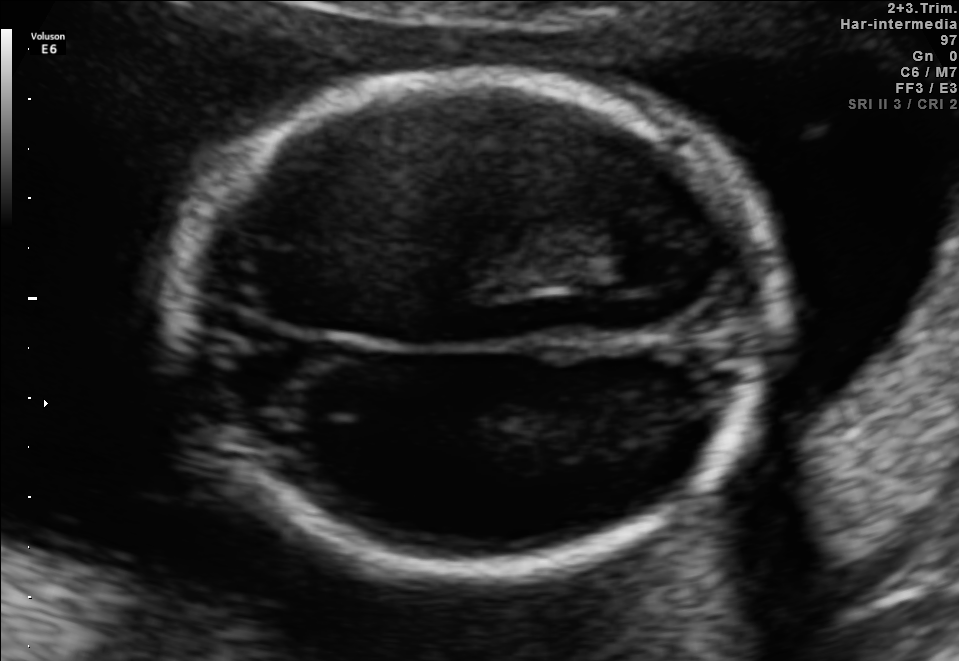
In this fetal brain, trans-thalamic plane, give bounding boxes for the head outline, cavum septum pellucidum (CSP), and lateral ventricle (LV), where visible.

Head: [175,79,780,574]